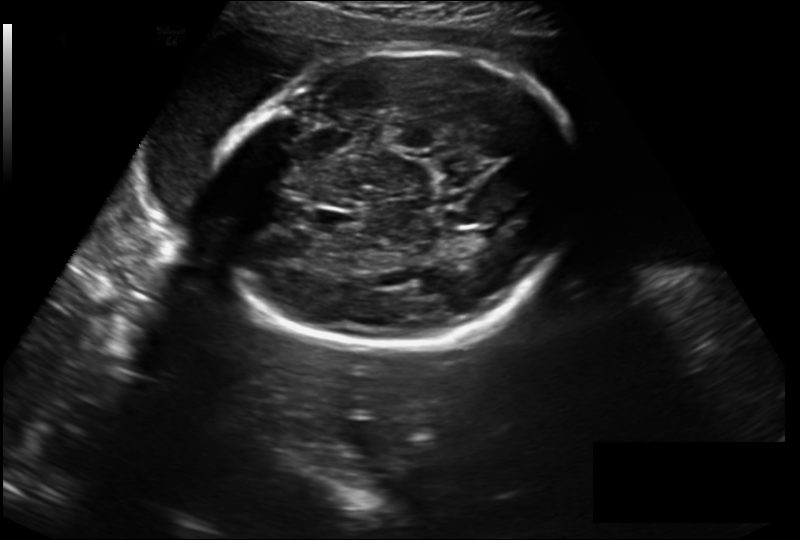
Fetal head ultrasound. Image width: 184.1 mm. Where is the fetal head?

Head bounding box: [212,52,581,347]